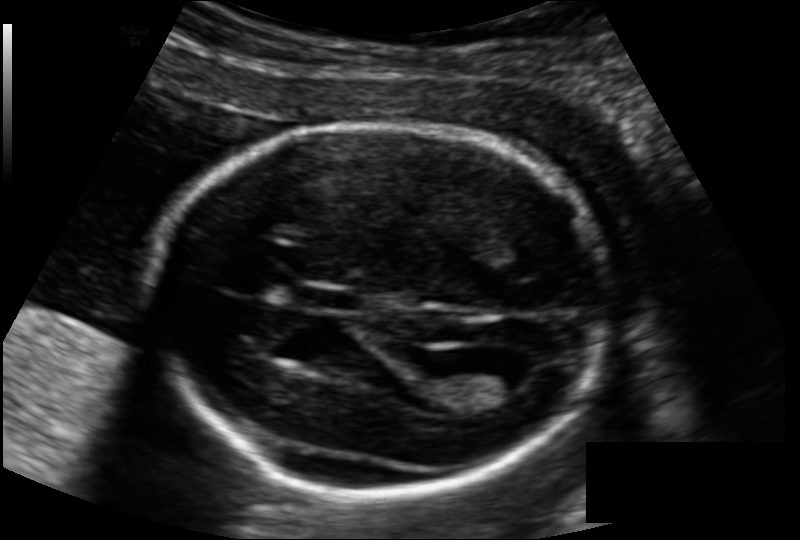
In this fetal head ultrasound, give the bounding box of the fetal head. Image width: 106.7 mm.

[153,123,608,492]